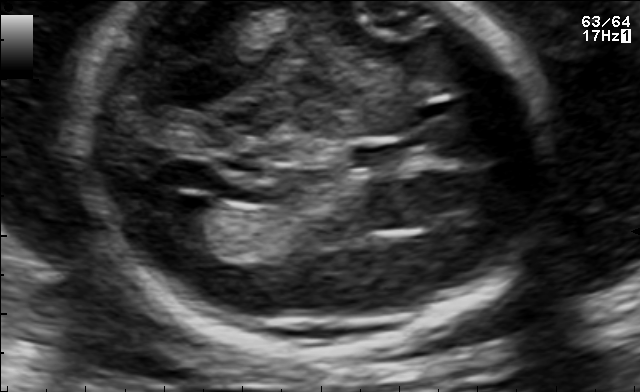
In this fetal brain, trans-ventricular plane, give bounding boxes for the cavum septum pellucidum (CSP) and lateral ventricle (LV), where visible.

Lateral ventricle: [142,187,214,242]